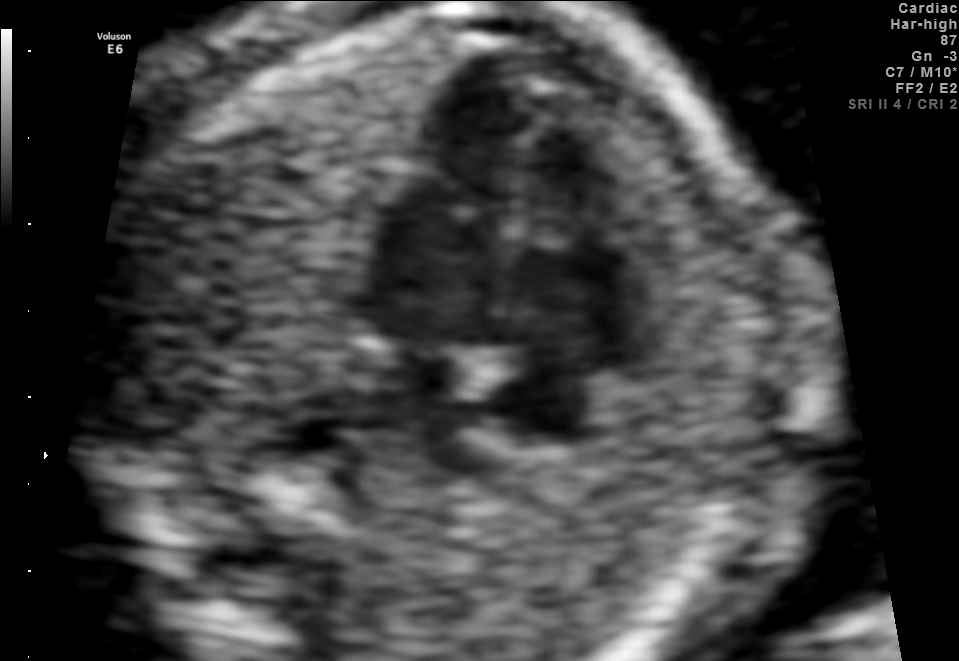
Which standard ultrasound plane is shown: fetal abdomen, fetal brain, fetal femur, fetal thorax, maternal cervix, or other? If it's fetal brain and one of the three standard brain planes (trans-thalamic, trans-cerebellum, trans-ventricular), name which.

Fetal thorax